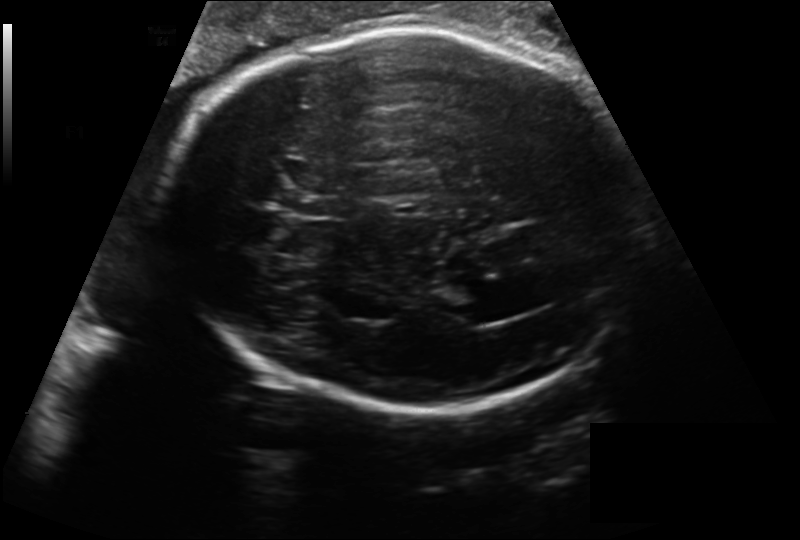
Fetal head ultrasound. Image width: 174.3 mm. Locate the cavum septum pellucidum.

CSP: [302,196,343,219]